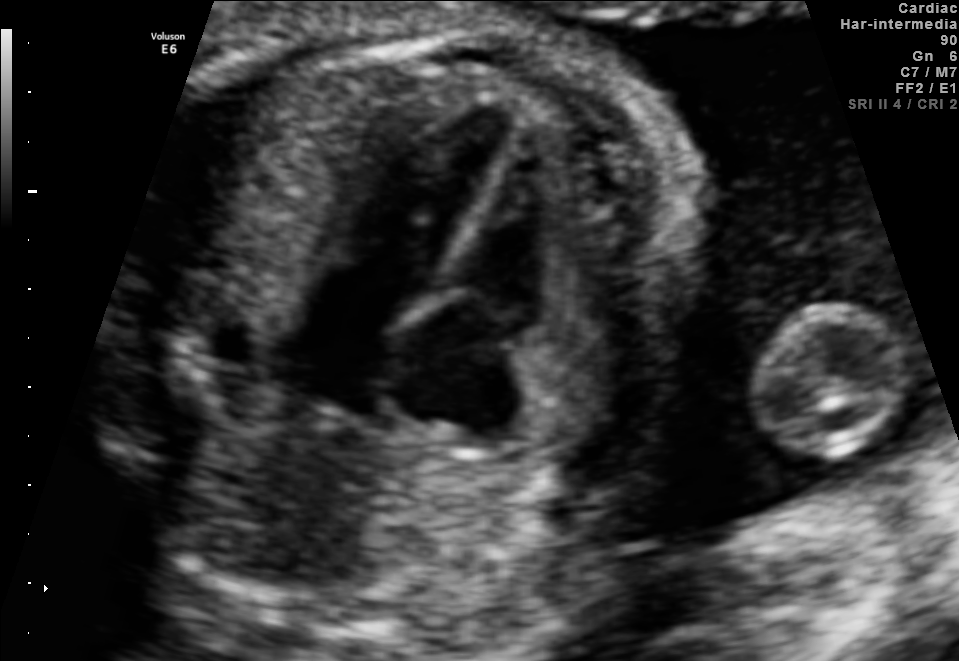
Which standard ultrasound plane is shown: fetal abdomen, fetal brain, fetal femur, fetal thorax, maternal cervix, or other? If it's fetal brain and one of the three standard brain planes (trans-thalamic, trans-cerebellum, trans-ventricular), name which.

Fetal thorax